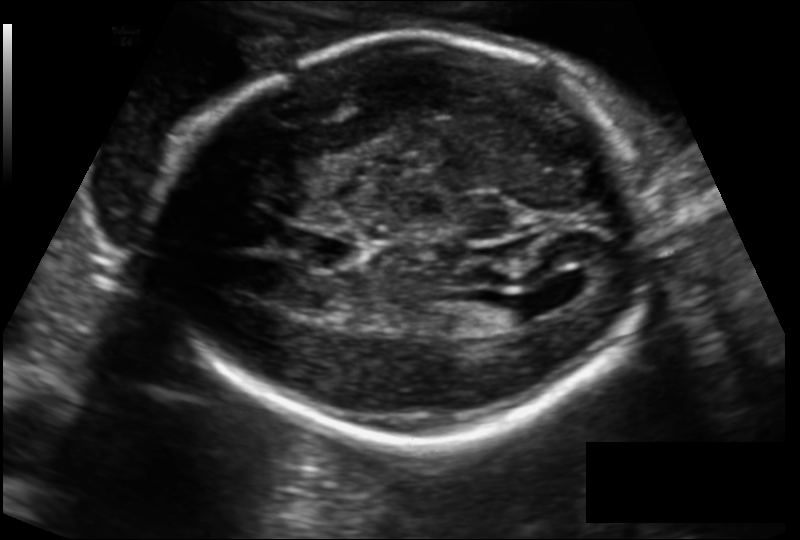
Fetal head ultrasound. Image width: 119.5 mm. Where is the cavum septum pellucidum?

CSP bounding box: [296,229,362,275]